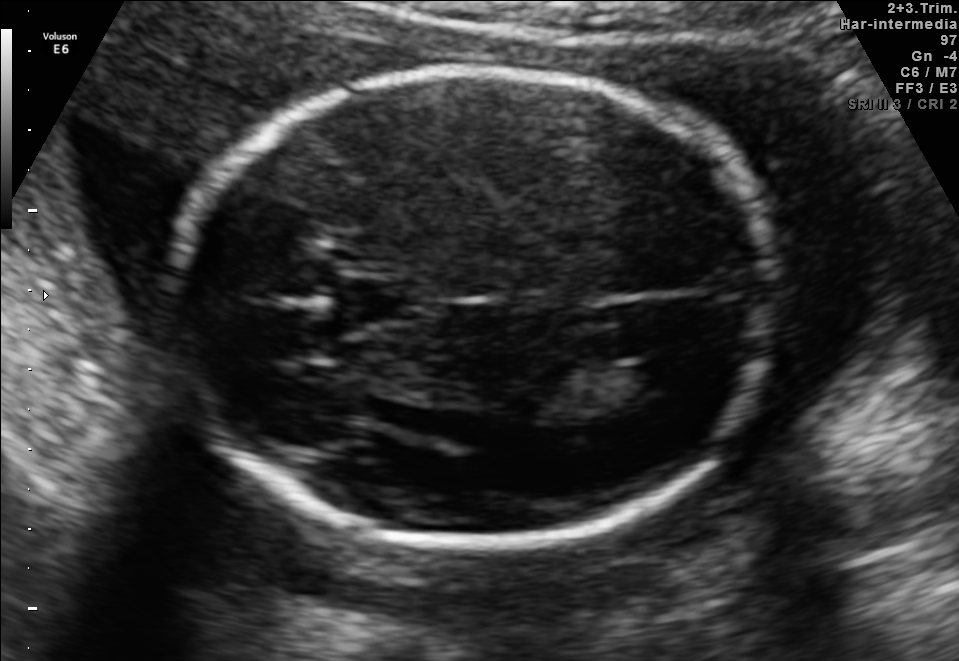
In this fetal brain, trans-ventricular plane, give the bounding box of the cavum septum pellucidum.

[325,280,417,322]